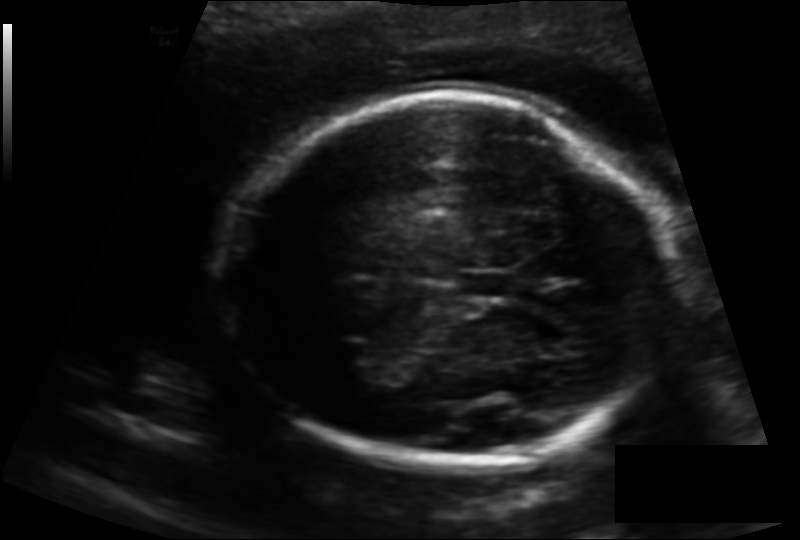
From this fetal ultrasound, estimate the head circumference (image width 112.7 mm).

Head circumference: 188.8 mm.